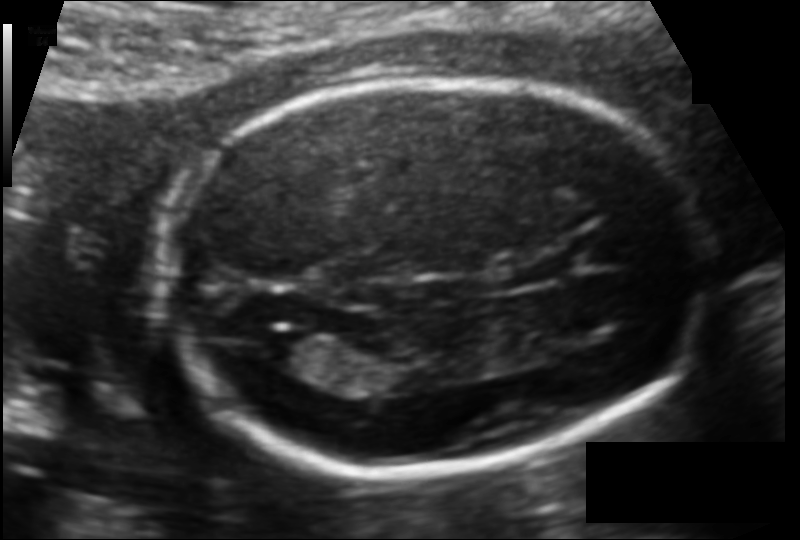
Measure the fetal head circumference shown in this ultrasound image. Image width: 87.1 mm.

Head circumference: 163.9 mm.